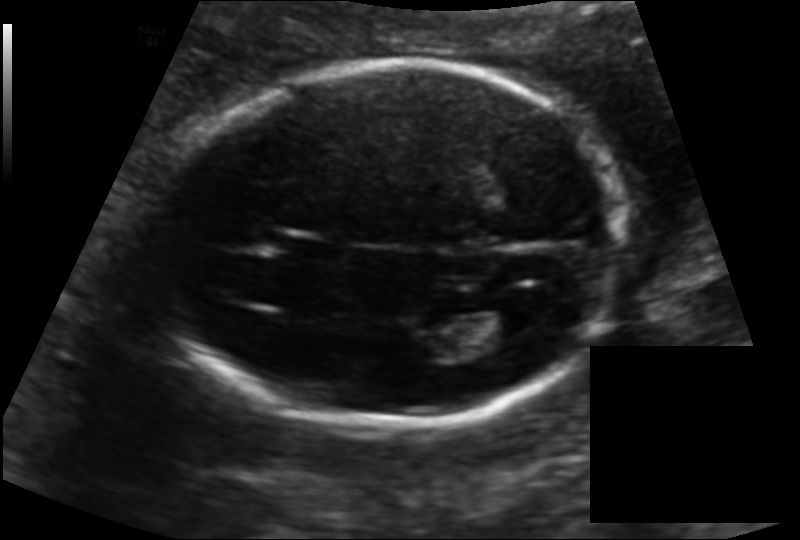
Measure the fetal head circumference shown in this ultrasound image. Image width: 110.8 mm.

Head circumference: 186.9 mm.